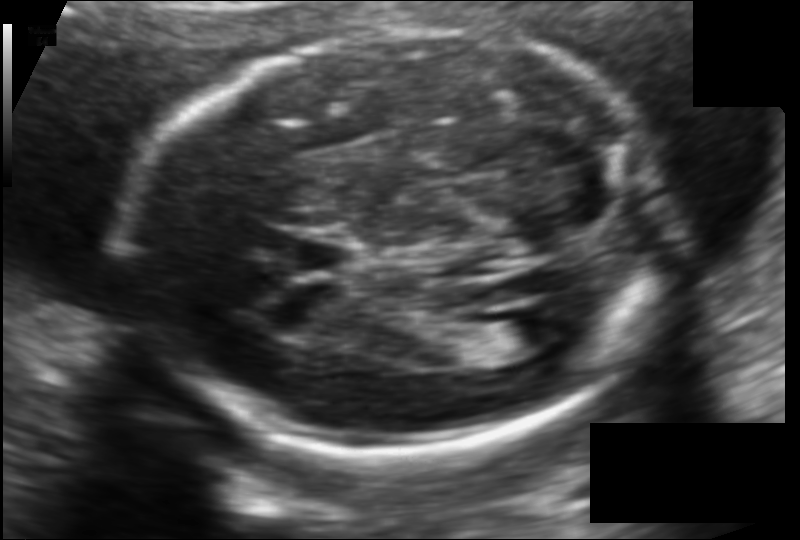
In this fetal head ultrasound, give the bounding box of the fetal head. Image width: 94.7 mm.

[131,32,666,457]